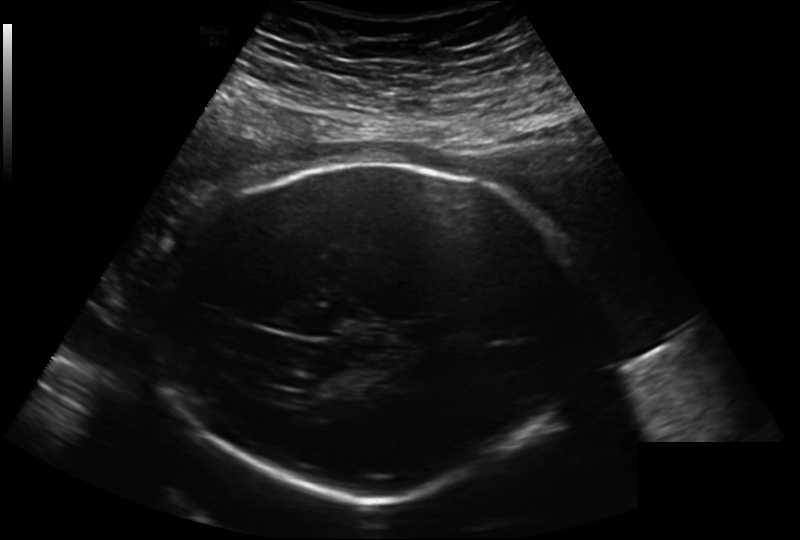
Estimate the fetal head circumference from this 2D ultrasound. Image width: 192.6 mm.

Head circumference: 298.8 mm.